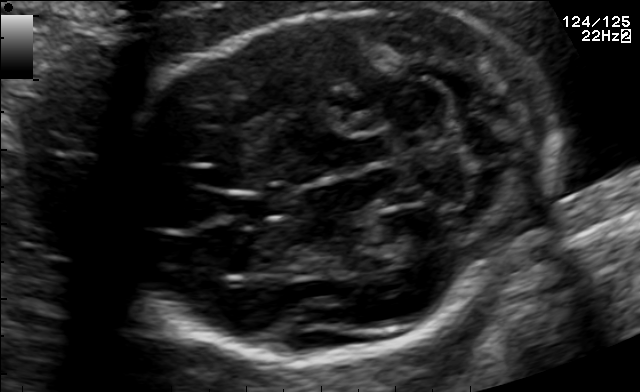
Fetal brain, trans-cerebellum plane. Locate the fetal head and, if visible, the cavum septum pellucidum (CSP) and lateral ventricle (LV). Give bounding boxes as [x1,y1,x2,y2].

Head: [109,6,559,360]
CSP: [229,189,284,222]